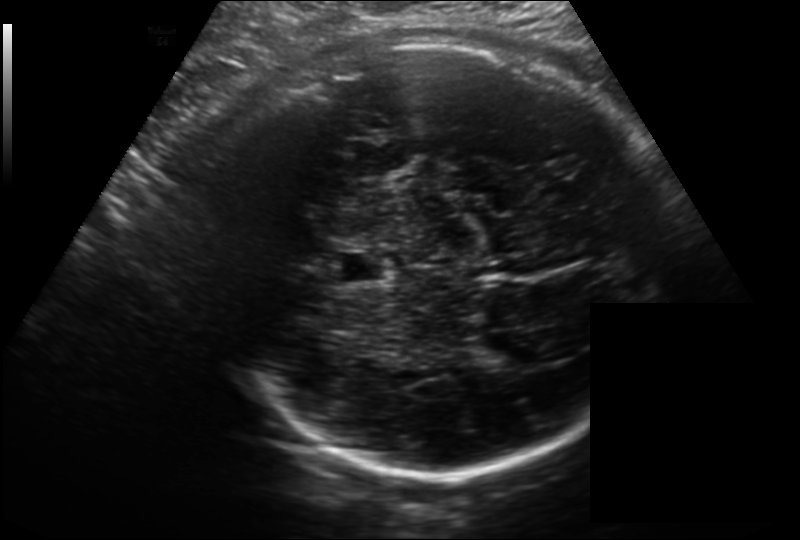
Fetal head ultrasound. Image width: 171.5 mm. Where is the cavum septum pellucidum?

CSP bounding box: [333,251,392,282]